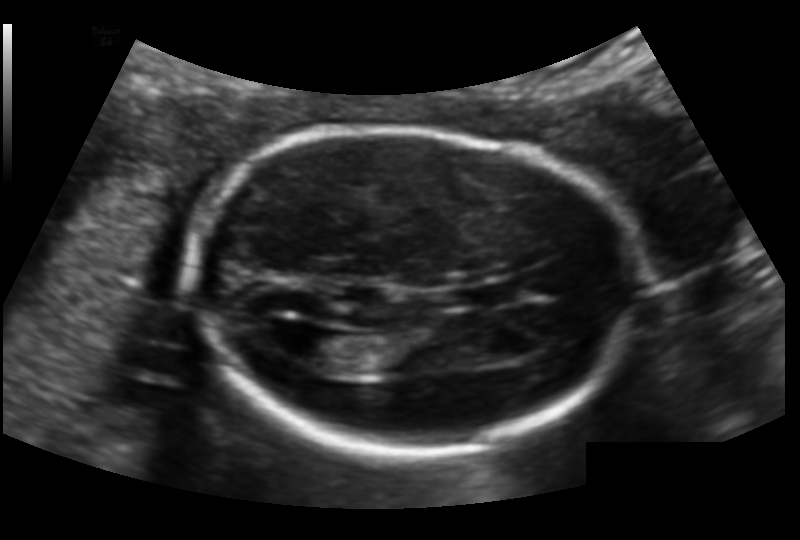
In this fetal head ultrasound, give bounding boxes for the head outline, cavum septum pellucidum (CSP), and lateral ventricle (LV), where visible. Image width: 105.5 mm.

Head: [185,127,638,451]
CSP: [468,279,524,310]
Lateral ventricle: [282,320,344,368]